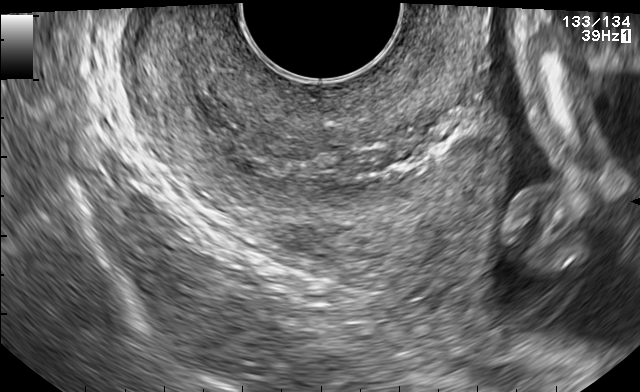
This is a 2D ultrasound frame. Does it show fetal abdomen, fetal brain, fetal femur, fetal thorax, maternal cervix, or other? If it's fetal brain and one of the three standard brain planes (trans-thalamic, trans-cerebellum, trans-ventricular), name which.

Maternal cervix